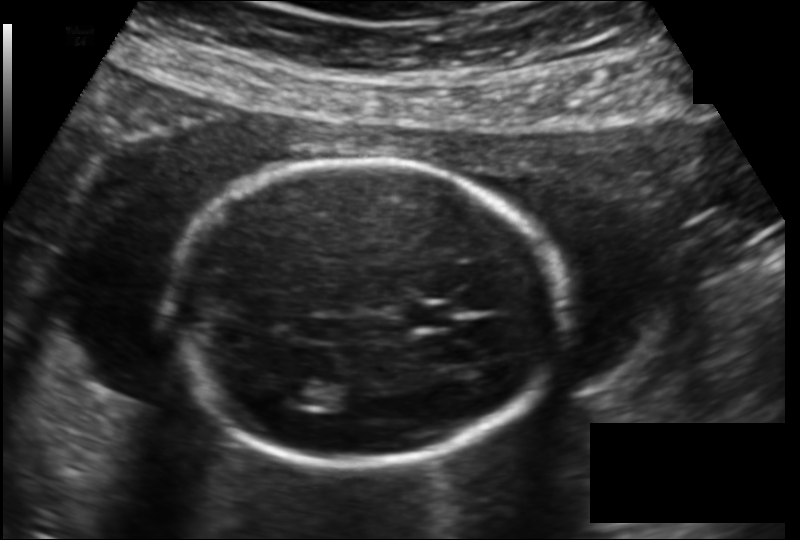
In this fetal head ultrasound, give the bounding box of the lateral ventricle. Image width: 119.1 mm.

[272,374,323,412]